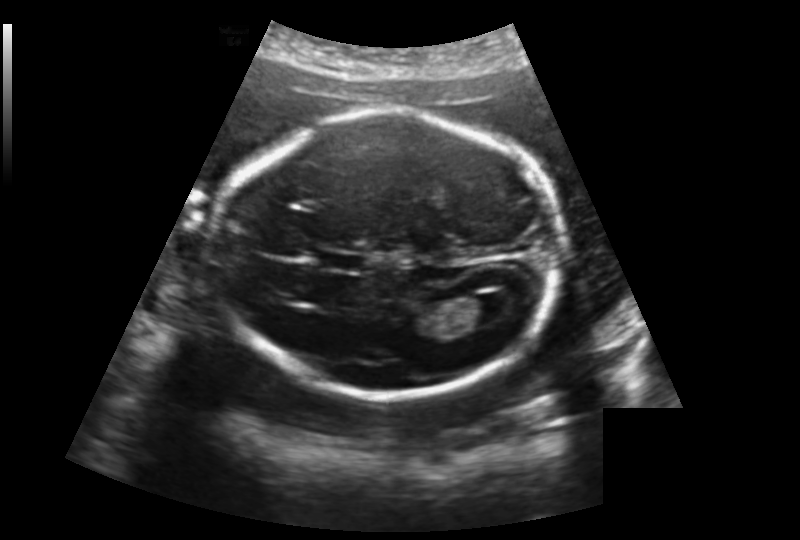
From this fetal ultrasound, estimate the head circumference (image width 150.3 mm).

Head circumference: 194.6 mm.